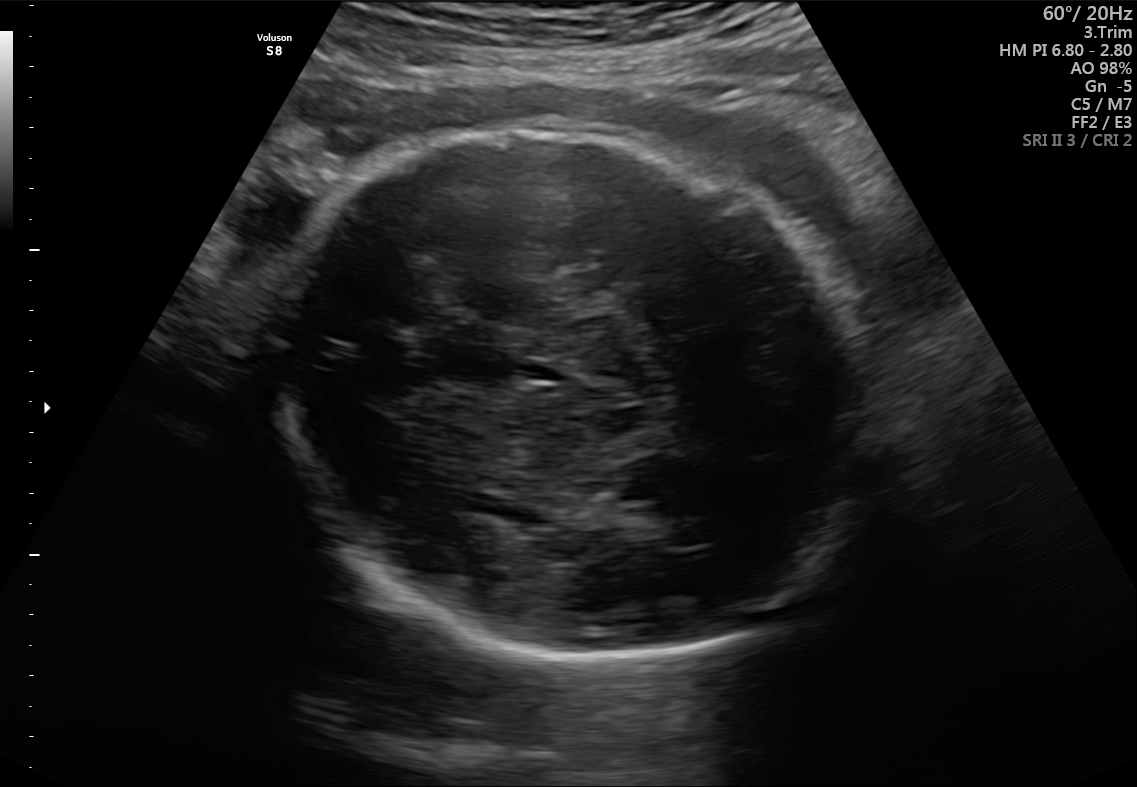
Fetal brain, trans-thalamic plane. Where is the cavum septum pellucidum?

CSP bounding box: [526,361,564,383]